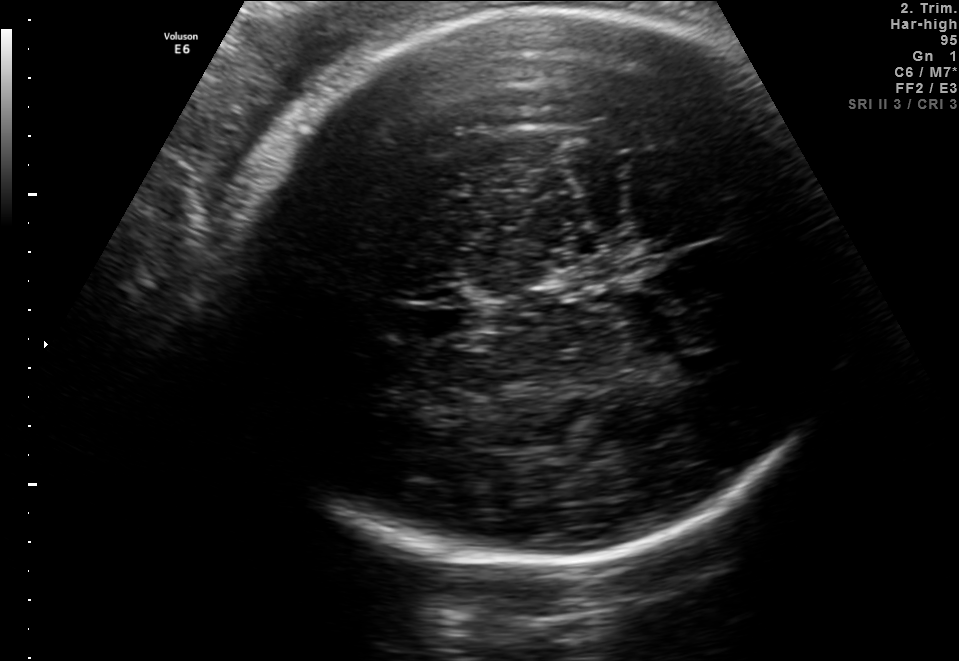
Fetal brain, trans-thalamic plane. Where is the cavum septum pellucidum?

CSP bounding box: [402,302,483,342]